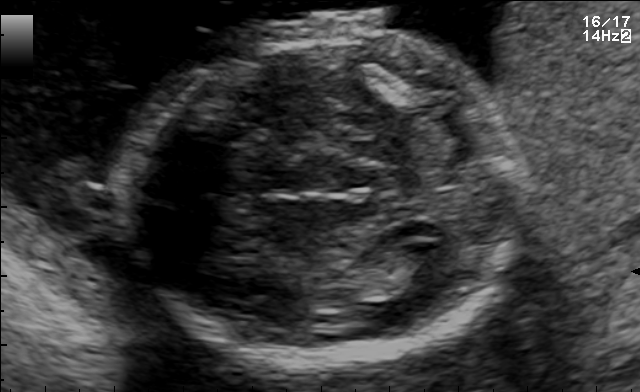
In this fetal brain, trans-thalamic plane, give bounding boxes for the head outline, cavum septum pellucidum (CSP), and lateral ventricle (LV), where visible.

Head: [121,23,519,361]